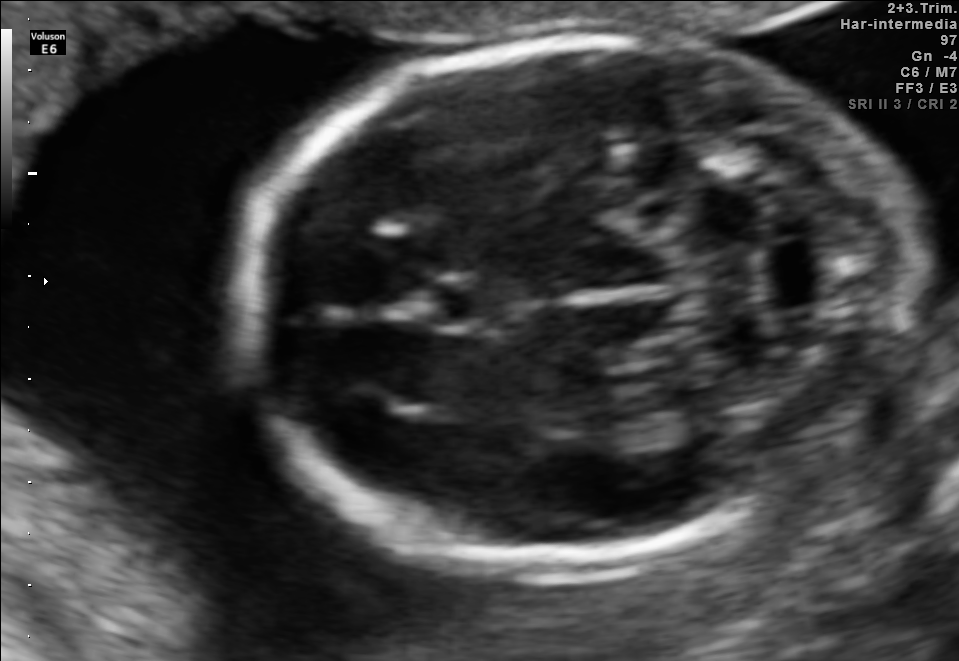
In this fetal brain, trans-cerebellum plane, give the bounding box of the fetal head.

[245,37,908,562]